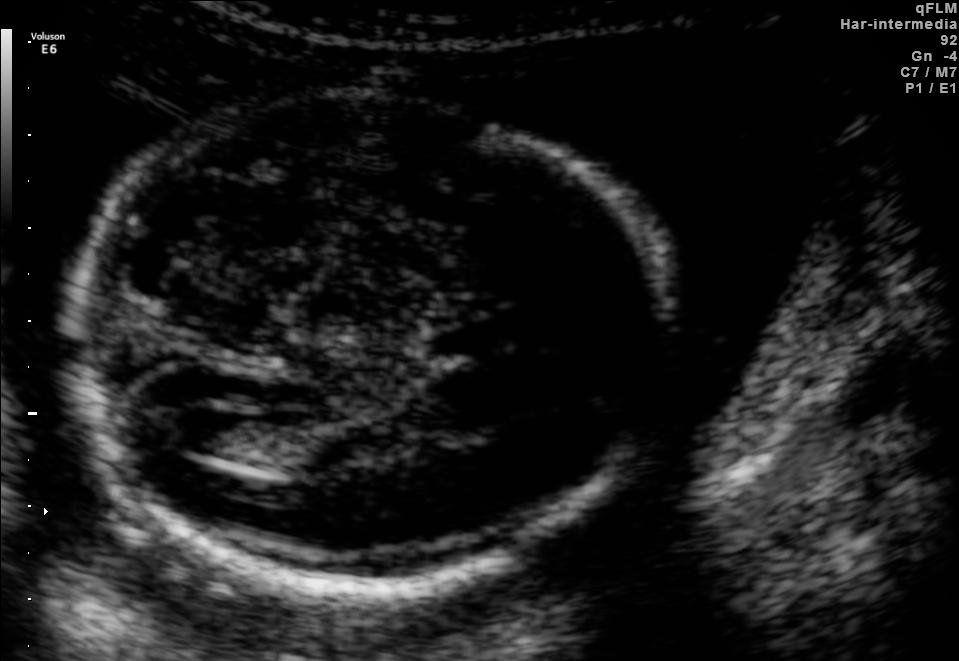
Identify the standard plane in this ultrasound image: fetal abdomen, fetal brain, fetal femur, fetal thorax, maternal cervix, or other. If it's fetal brain and one of the three standard brain planes (trans-thalamic, trans-cerebellum, trans-ventricular), name which.

Fetal brain (trans-ventricular plane)